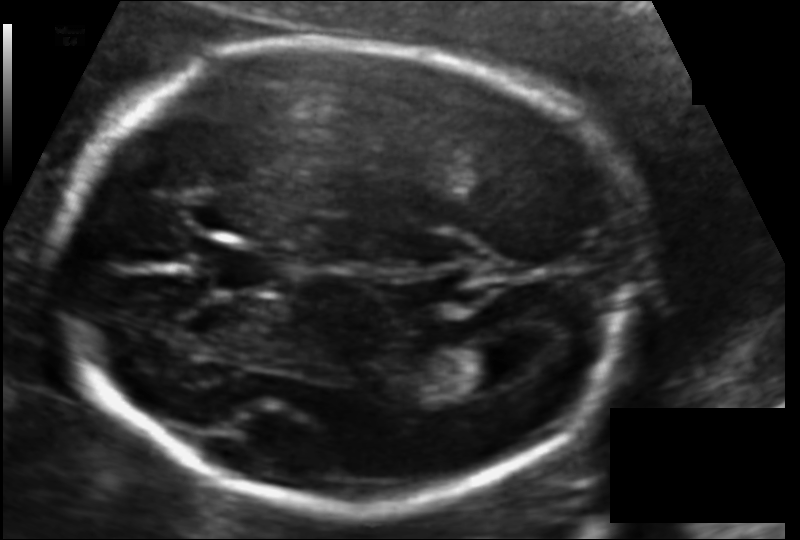
In this fetal head ultrasound, give bounding boxes for the head outline, cavum septum pellucidum (CSP), and lateral ventricle (LV), where visible. Image width: 92.7 mm.

Head: [57,42,631,508]
CSP: [205,241,287,296]
Lateral ventricle: [447,335,534,397]